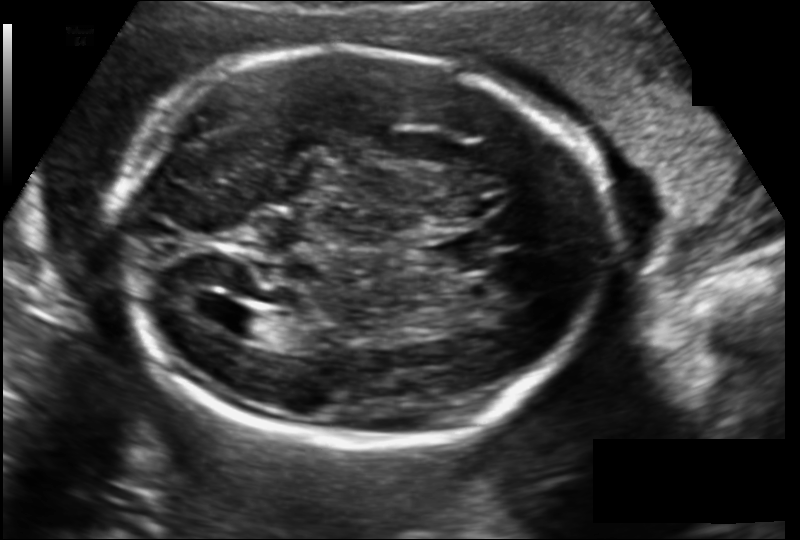
Measure the fetal head circumference shown in this ultrasound image. Image width: 119.2 mm.

Head circumference: 214.0 mm.